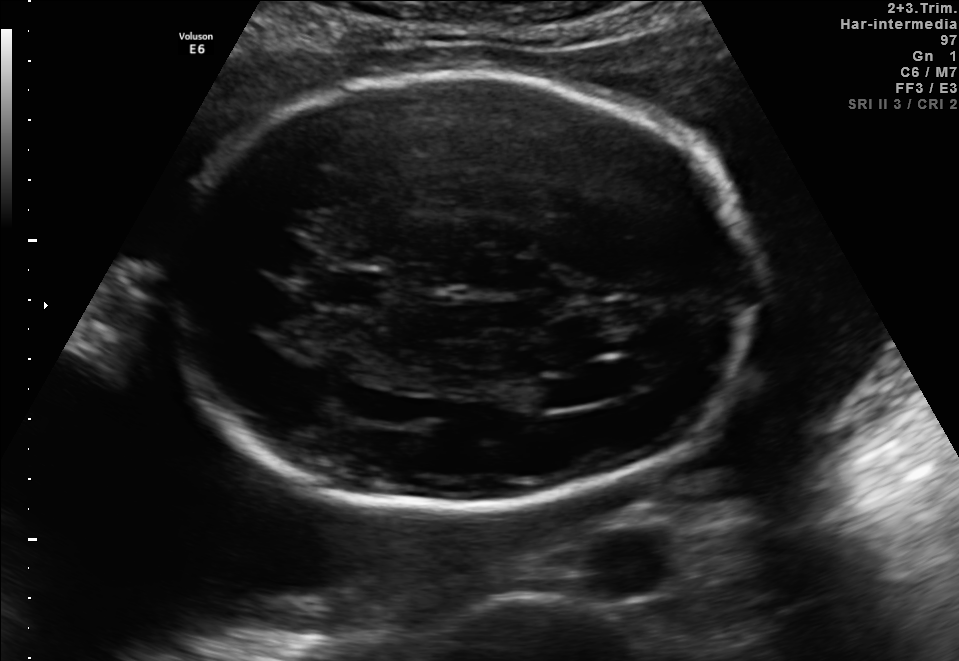
Fetal brain, trans-ventricular plane. Where is the lateral ventricle?

Lateral ventricle bounding box: [531,375,590,413]